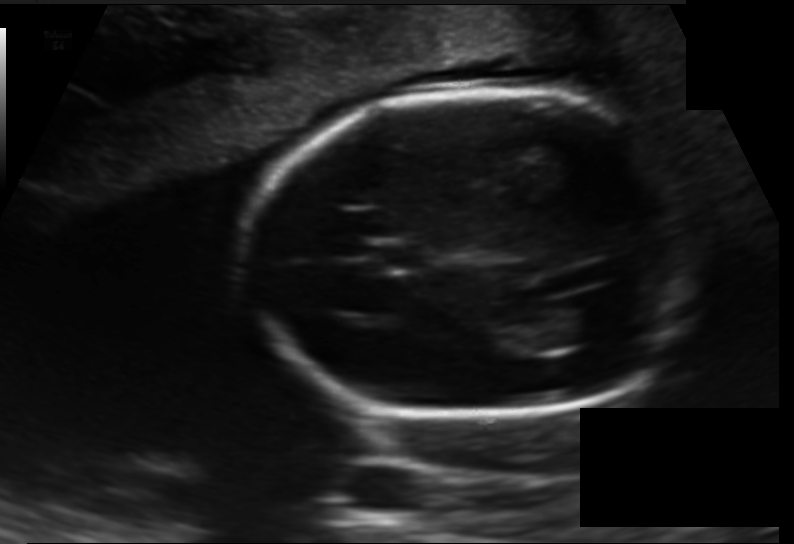
In this fetal head ultrasound, give bounding boxes for the head outline, cavum septum pellucidum (CSP), and lateral ventricle (LV), where visible. Image width: 109.8 mm.

Head: [243,90,702,416]
CSP: [371,245,426,269]
Lateral ventricle: [532,300,608,353]